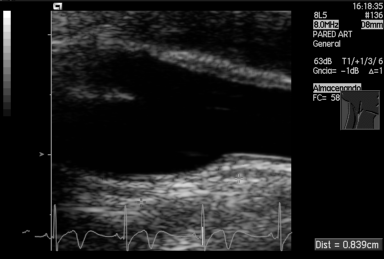
This is a 2D ultrasound frame. Does it show fetal abdomen, fetal brain, fetal femur, fetal thorax, maternal cervix, or other? If it's fetal brain and one of the three standard brain planes (trans-thalamic, trans-cerebellum, trans-ventricular), name which.

Other